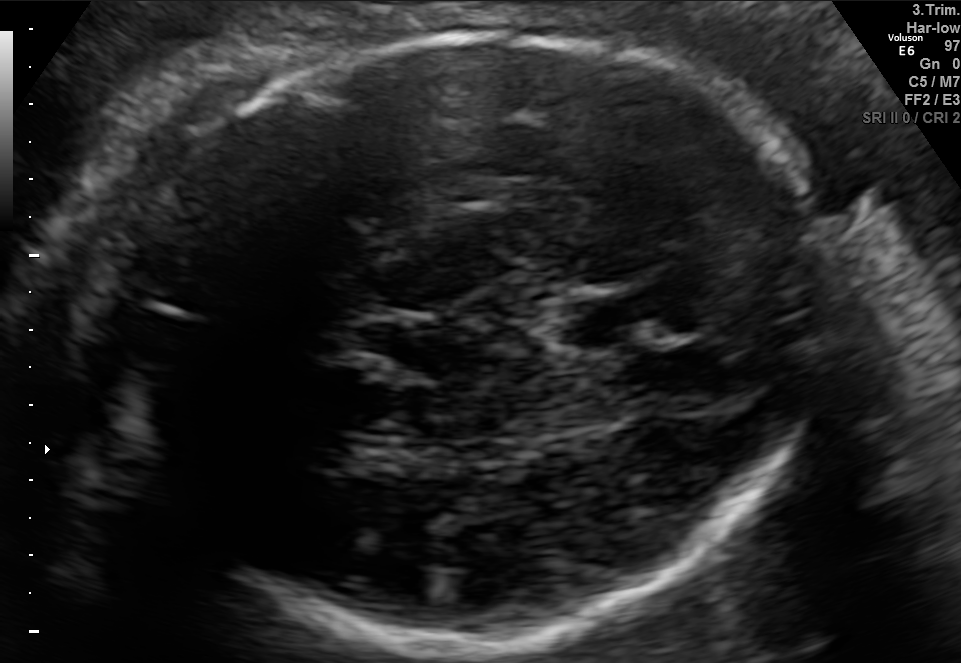
In this fetal brain, trans-thalamic plane, give bounding boxes for the head outline, cavum septum pellucidum (CSP), and lateral ventricle (LV), where visible.

Head: [92,36,829,653]
CSP: [551,279,668,358]